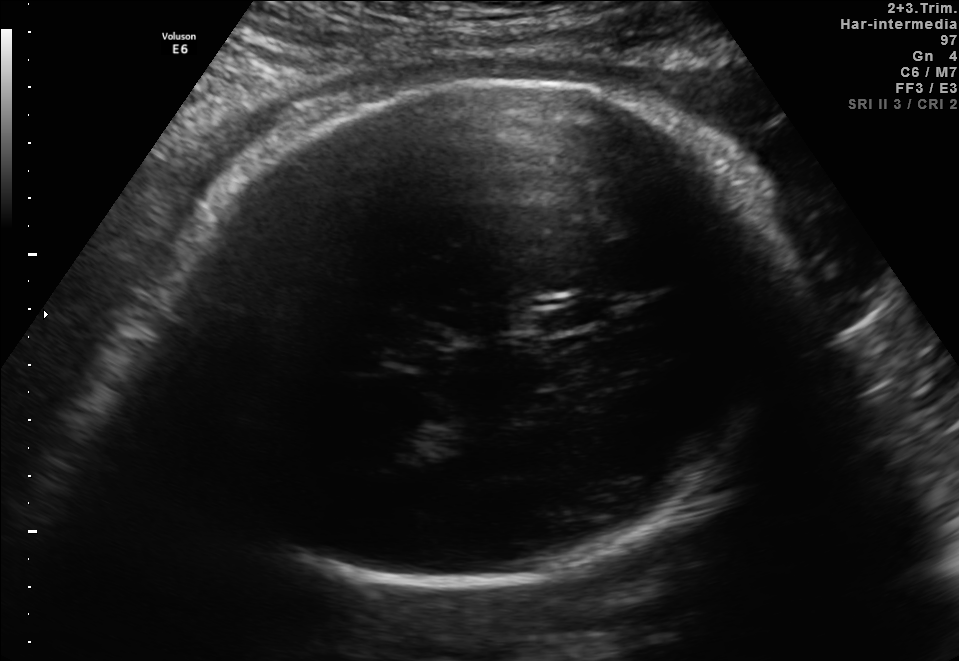
Fetal brain, trans-thalamic plane. Where is the fetal head?

Head bounding box: [162,80,797,583]